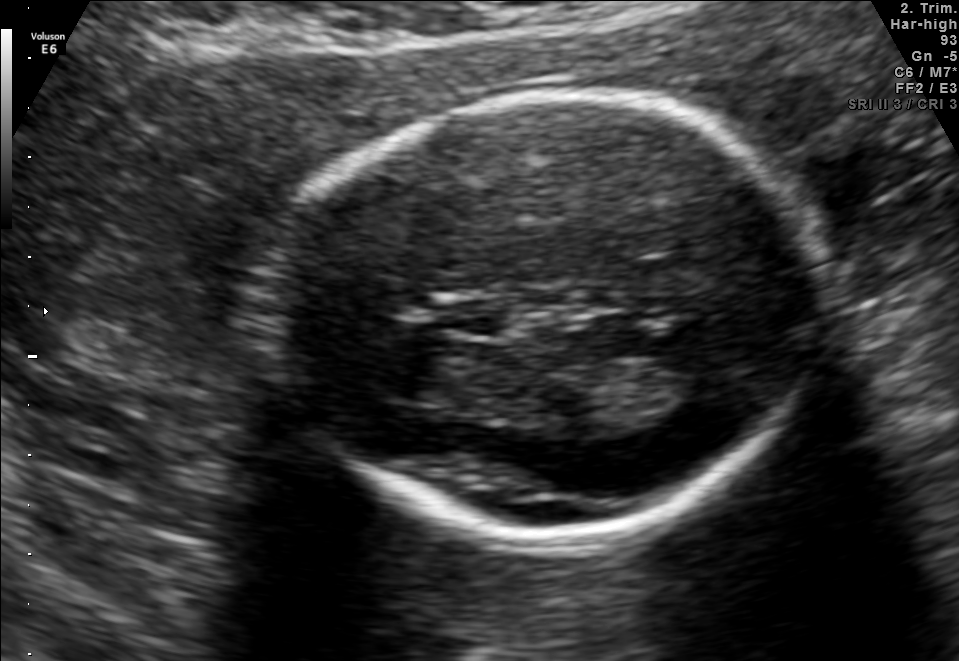
Fetal brain, trans-thalamic plane. Where is the cavum septum pellucidum?

CSP bounding box: [444,299,514,336]